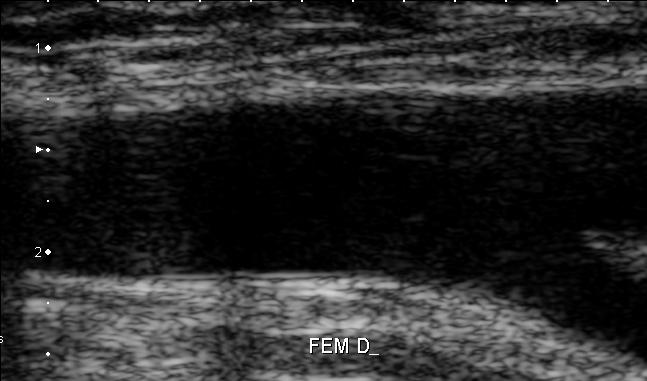
Classify this ultrasound image as one of these — fetal abdomen, fetal brain, fetal femur, fetal thorax, maternal cervix, or other. If it's fetal brain and one of the three standard brain planes (trans-thalamic, trans-cerebellum, trans-ventricular), name which.

Other